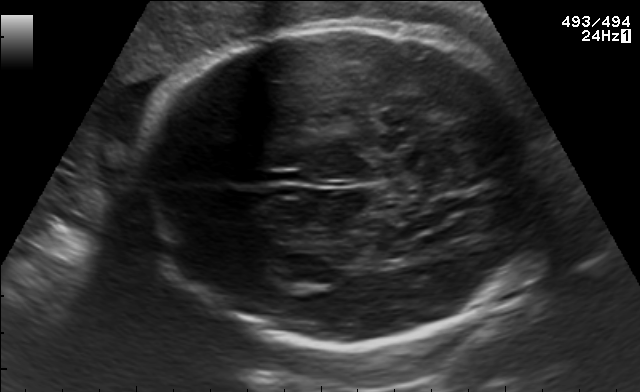
Fetal brain, trans-thalamic plane. Where is the fetal head?

Head bounding box: [133,22,548,348]